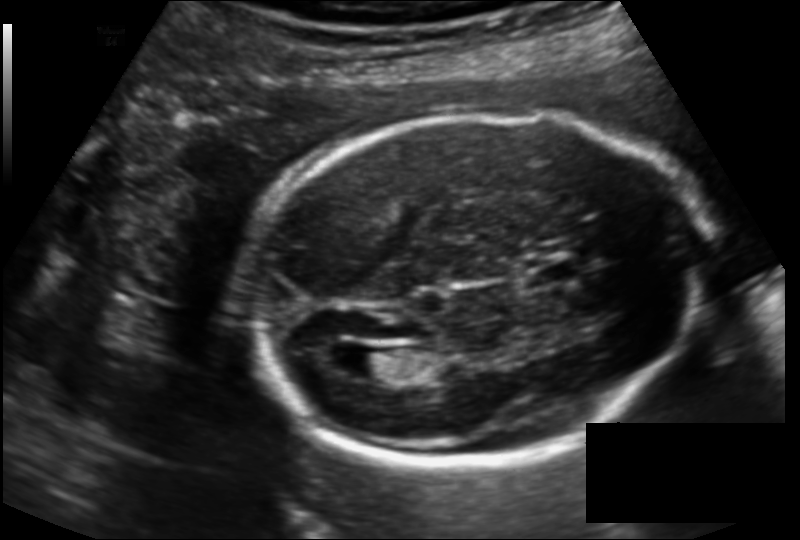
Measure the fetal head circumference shown in this ultrasound image. Image width: 114.4 mm.

Head circumference: 186.2 mm.